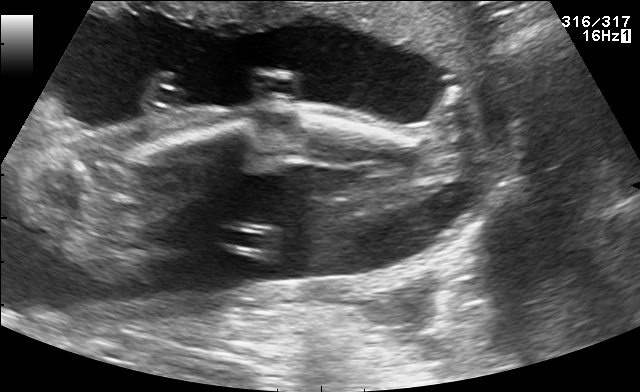
This is a 2D ultrasound frame. Does it show fetal abdomen, fetal brain, fetal femur, fetal thorax, maternal cervix, or other? If it's fetal brain and one of the three standard brain planes (trans-thalamic, trans-cerebellum, trans-ventricular), name which.

Fetal femur